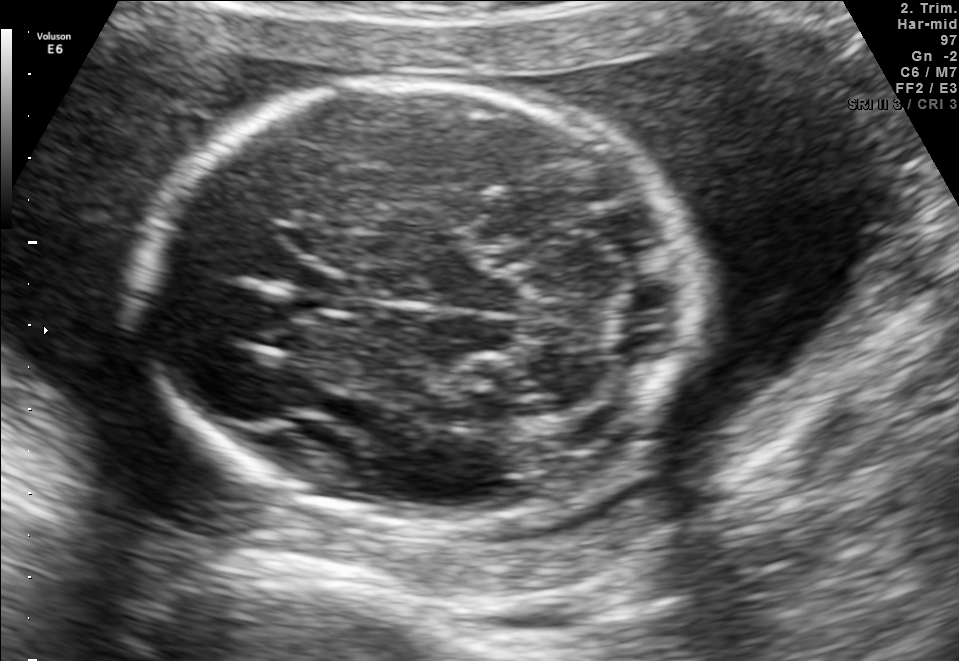
Fetal brain, trans-cerebellum plane. Locate the fetal head and, if visible, the cavum septum pellucidum (CSP) and lateral ventricle (LV). Give bounding boxes as [x1,y1,x2,y2].

Head: [142,77,691,528]